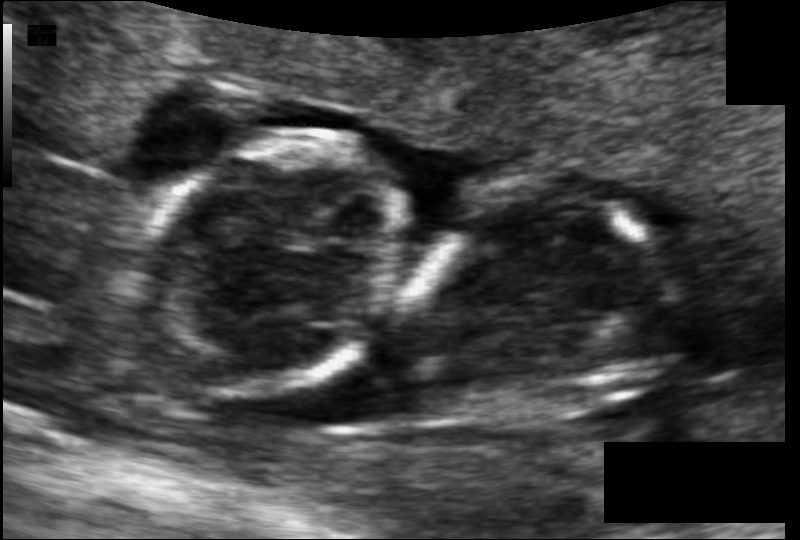
From this fetal ultrasound, estimate the head circumference (image width 68.1 mm).

Head circumference: 76.3 mm.